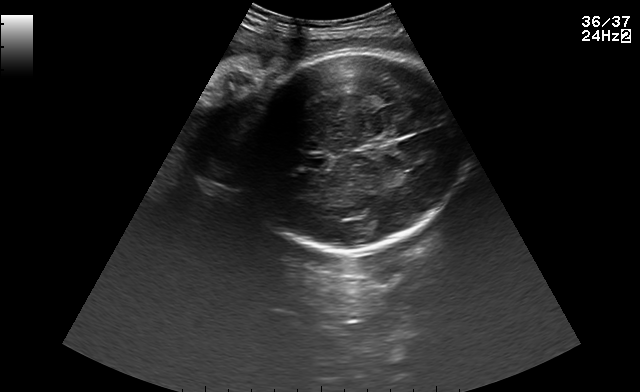
Fetal brain, trans-thalamic plane. Locate the cavum septum pellucidum.

CSP: [306,155,328,168]